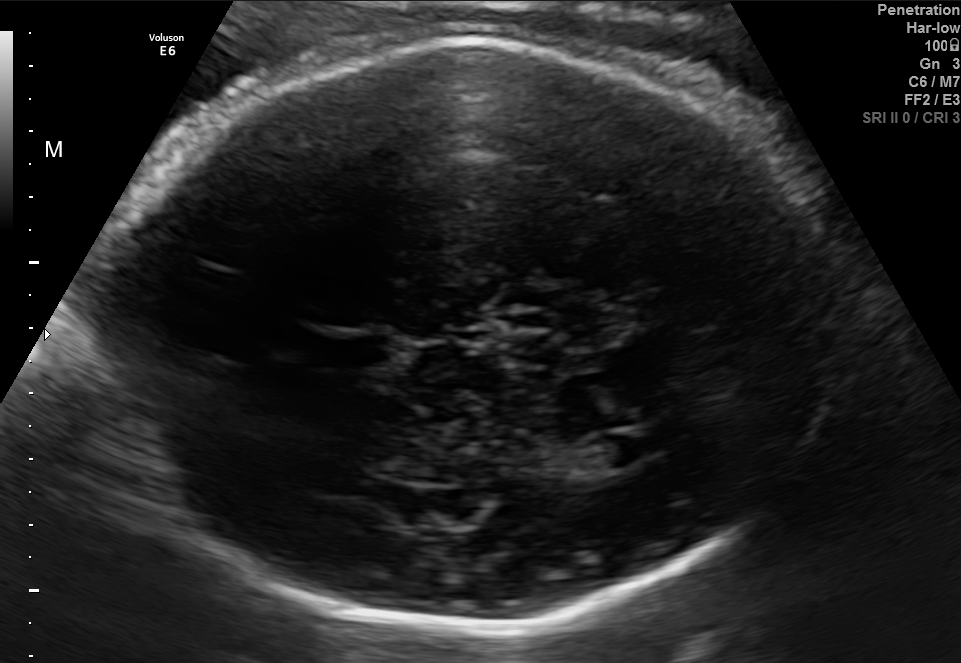
Fetal brain, trans-ventricular plane. Locate the fetal head and, if visible, the cavum septum pellucidum (CSP) and lateral ventricle (LV). Give bounding boxes as [x1,y1,x2,y2].

Head: [87,31,870,634]